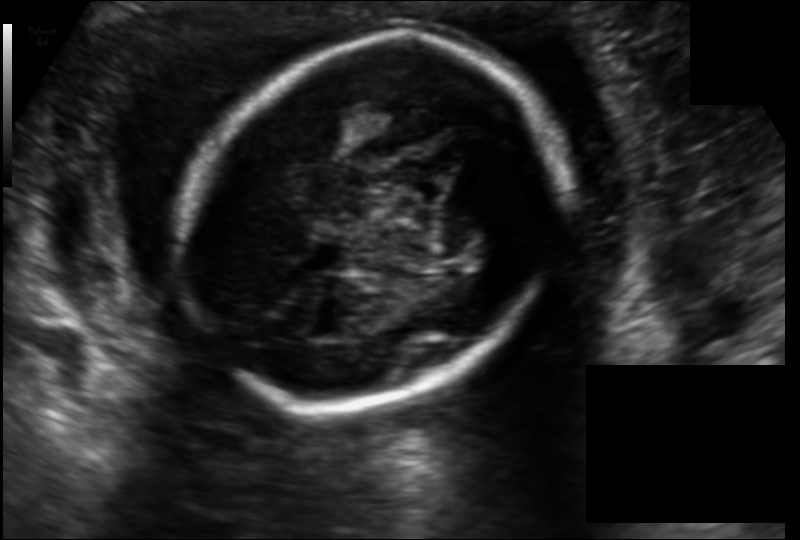
In this fetal head ultrasound, give the bounding box of the fetal head. Image width: 112.8 mm.

[187,35,560,408]